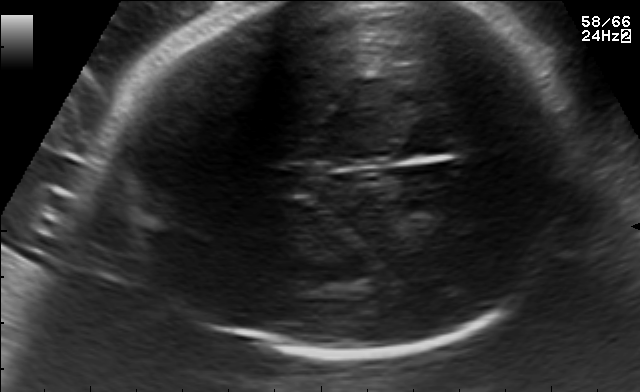
Fetal brain, trans-thalamic plane. Locate the cavum septum pellucidum.

CSP: [261,166,320,193]